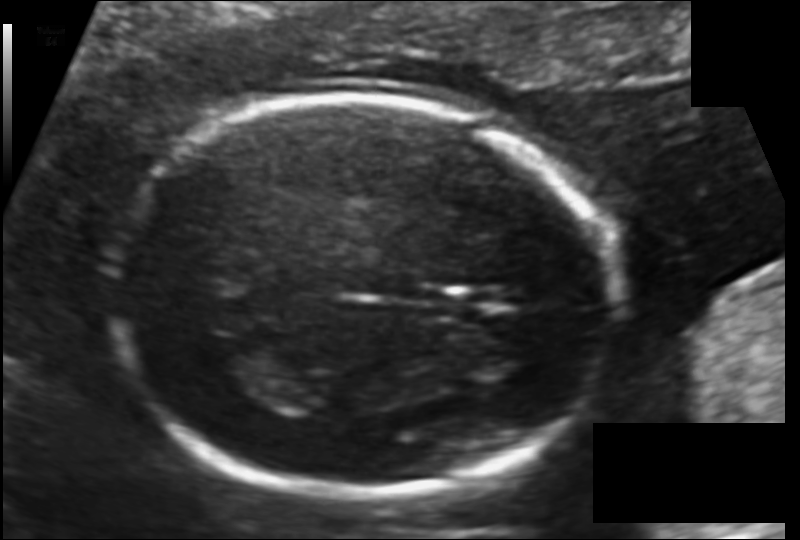
Measure the fetal head circumference shown in this ultrasound image. Image width: 92.9 mm.

Head circumference: 171.5 mm.